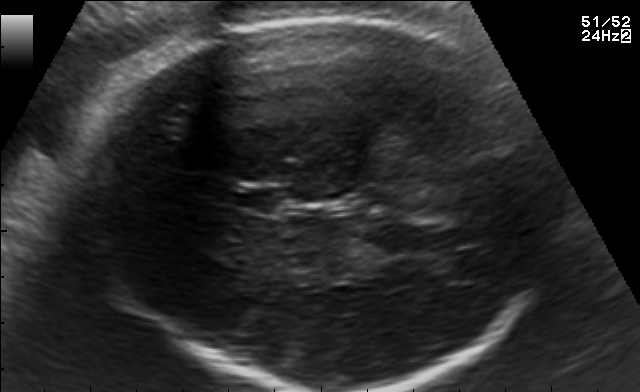
In this fetal brain, trans-thalamic plane, give bounding boxes for the head outline, cavum septum pellucidum (CSP), and lateral ventricle (LV), where visible.

Head: [86,13,553,390]
CSP: [227,185,281,216]